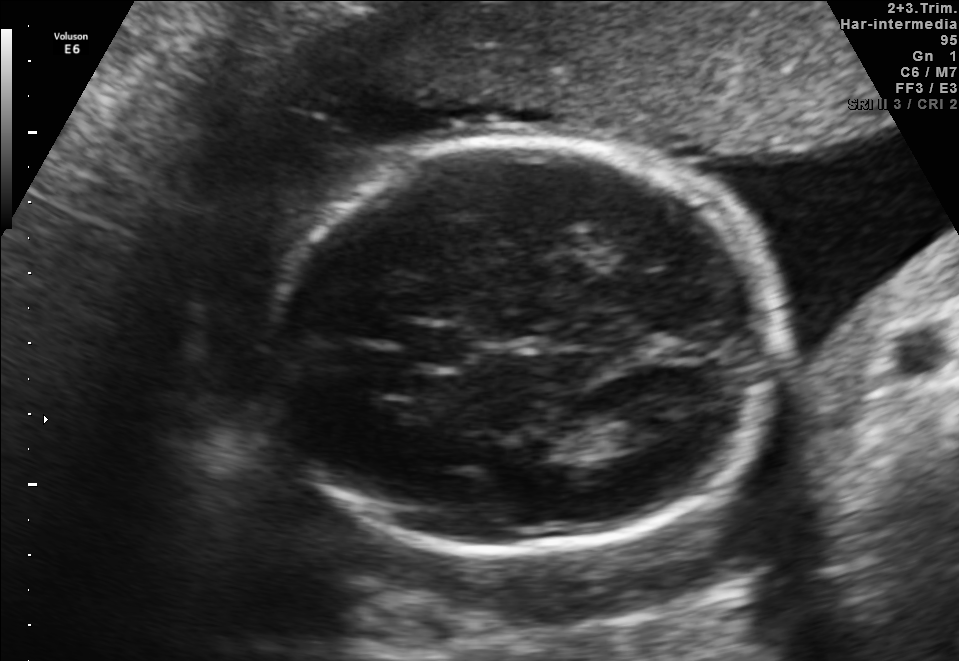
Fetal brain, trans-thalamic plane. Give [x1,y1,x2,y2] bounding boxes for each visible structure among: fetal head, CSP, LV.

Head: [260,141,783,552]
CSP: [404,324,464,368]
Lateral ventricle: [606,404,678,454]